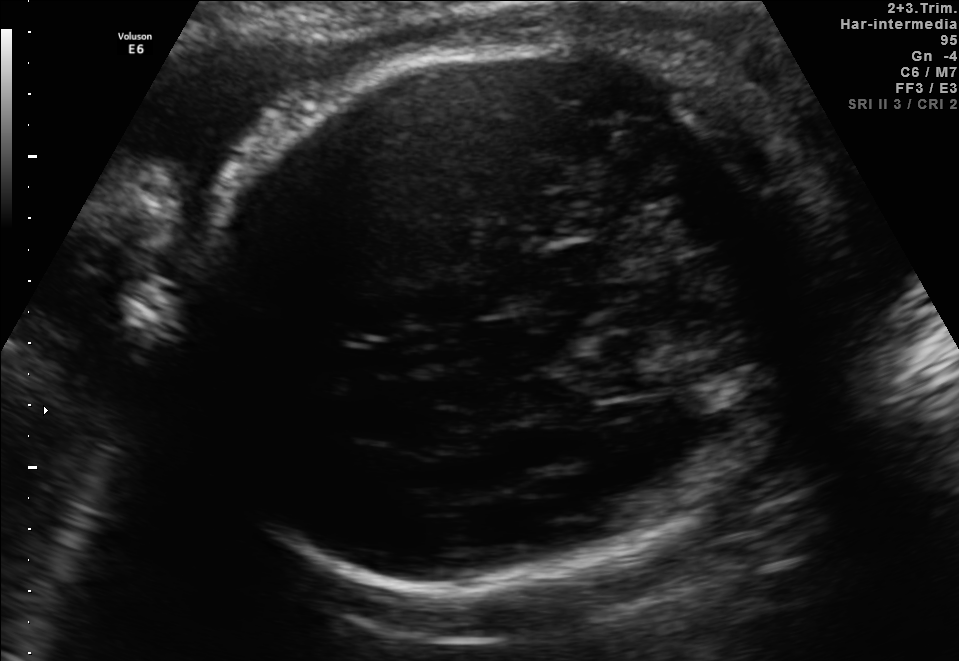
Fetal brain, trans-cerebellum plane. Locate the fetal head.

Head: [187,44,762,587]